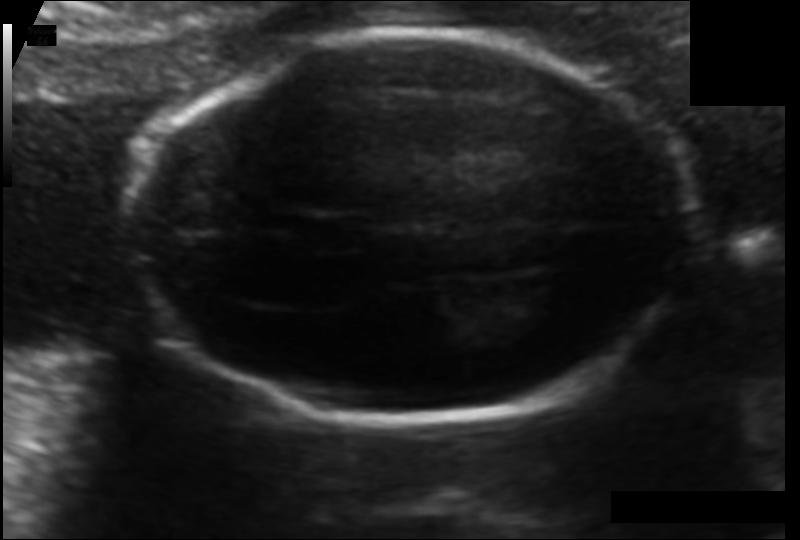
Fetal head ultrasound. Image width: 82.3 mm. Locate the fetal head and, if visible, the cavum septum pellucidum (CSP) and lateral ventricle (LV). Give bounding boxes as [x1,y1,x2,y2].

Head: [133,31,692,421]